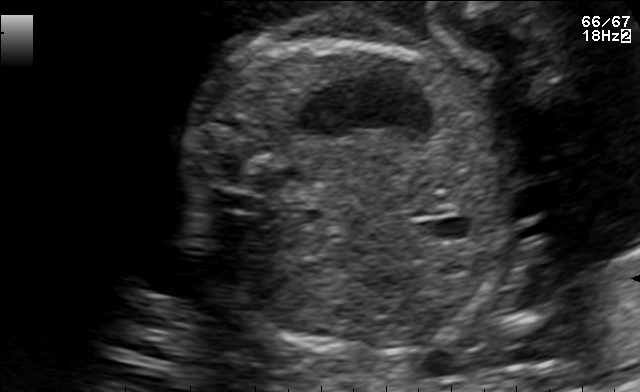
Identify the standard plane in this ultrasound image: fetal abdomen, fetal brain, fetal femur, fetal thorax, maternal cervix, or other. If it's fetal brain and one of the three standard brain planes (trans-thalamic, trans-cerebellum, trans-ventricular), name which.

Fetal abdomen